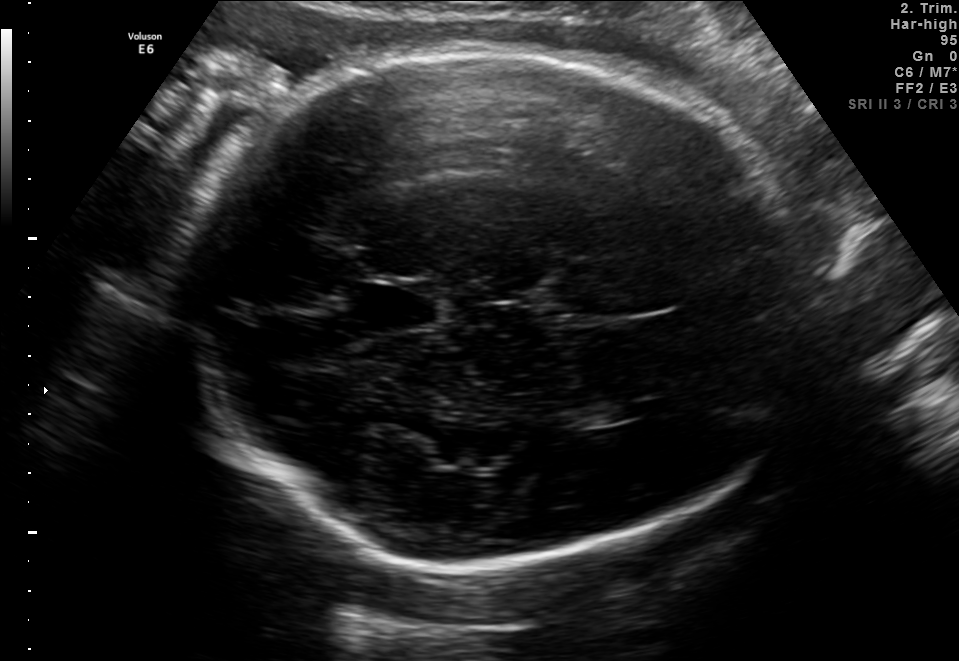
Fetal brain, trans-thalamic plane. Where is the fetal head?

Head bounding box: [176,47,811,562]